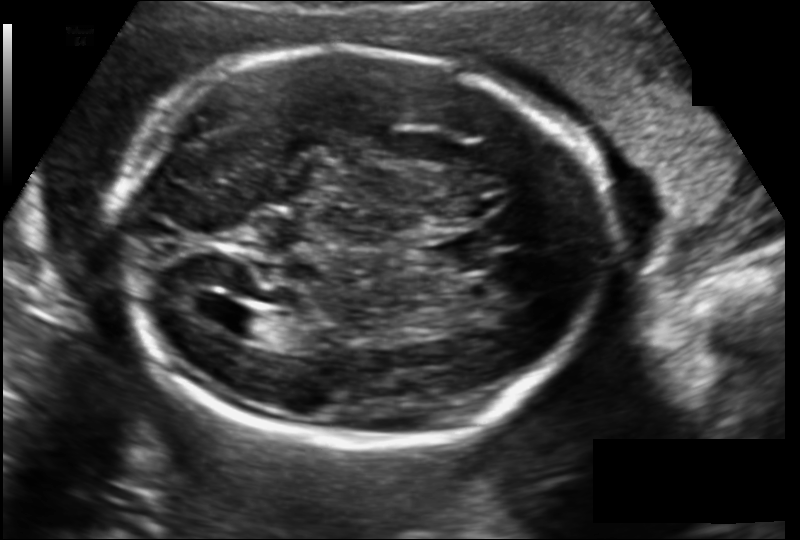
Fetal head ultrasound. Image width: 119.2 mm. Locate the cavum septum pellucidum.

CSP: [425,230,487,278]